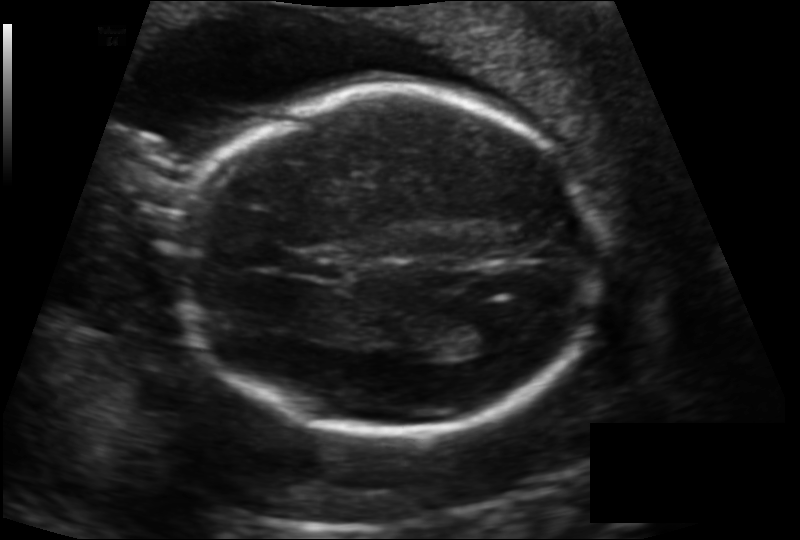
Fetal head ultrasound. Image width: 113.2 mm. Locate the fetal head.

Head: [175,87,603,435]